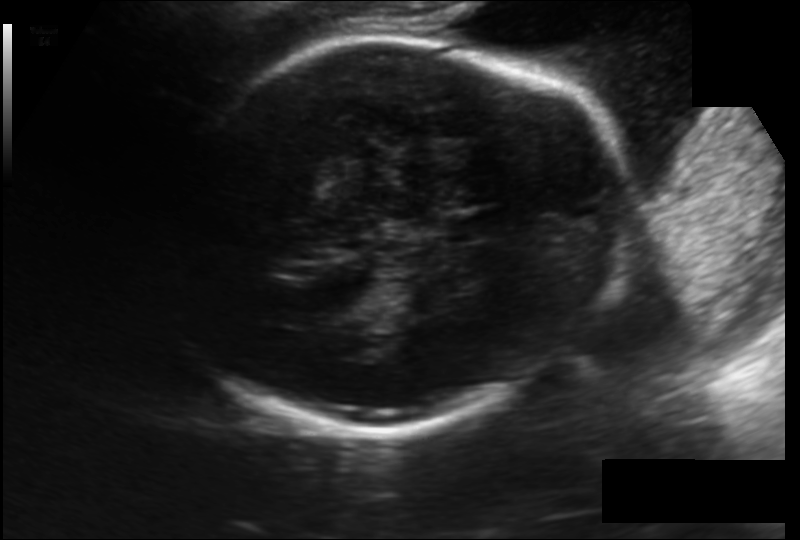
Fetal head ultrasound. Image width: 139.5 mm. Where is the fetal head?

Head bounding box: [162,34,631,429]